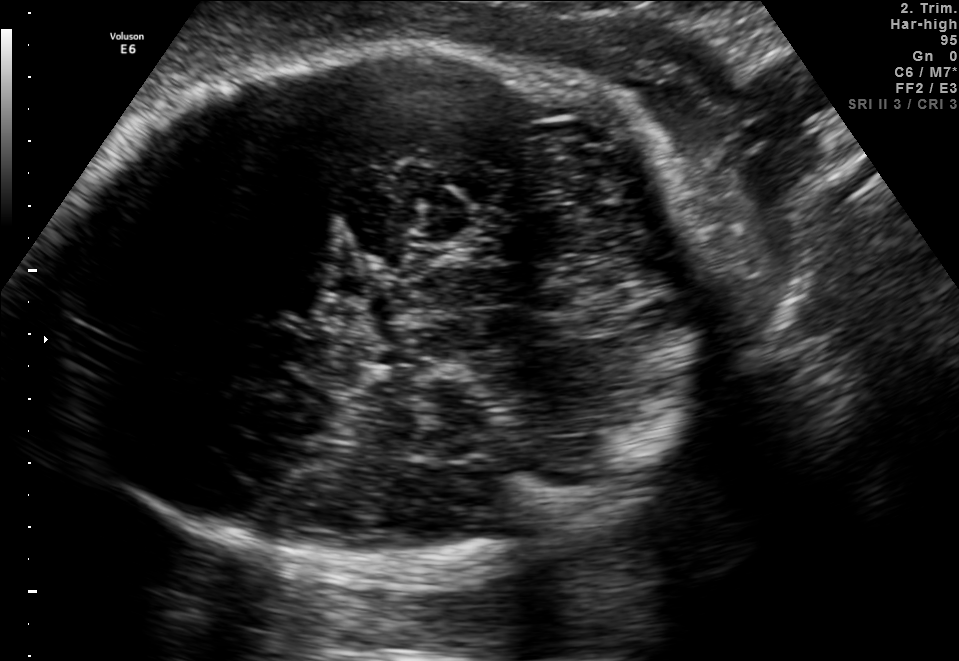
Fetal brain, trans-thalamic plane. Give [x1,y1,x2,y2] bounding boxes for each visible structure among: fetal head, CSP, LV.

Head: [57,44,700,565]